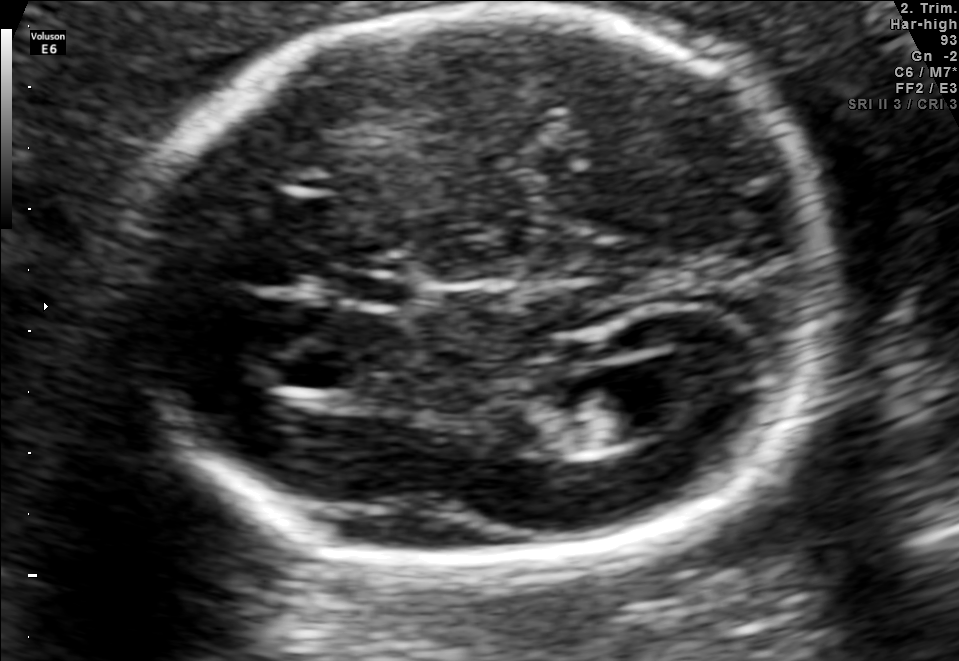
Fetal brain, trans-ventricular plane. Locate the fetal head.

Head: [112,4,851,579]